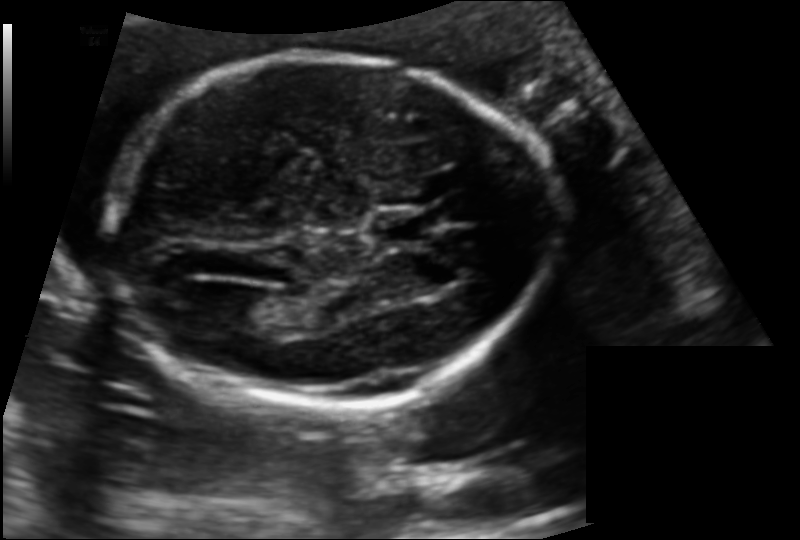
Fetal head ultrasound. Image width: 105.8 mm. Give [x1,y1,x2,y2] bounding boxes for each visible structure among: fetal head, CSP, LV.

Head: [106,56,551,404]
CSP: [376,211,431,243]
Lateral ventricle: [226,292,283,331]